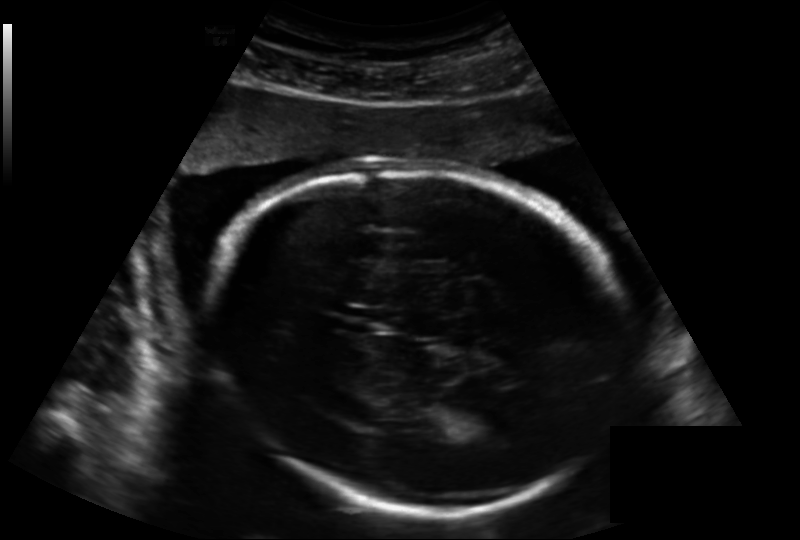
Fetal head ultrasound. Image width: 150.3 mm. Locate the fetal head.

Head: [204,167,632,510]